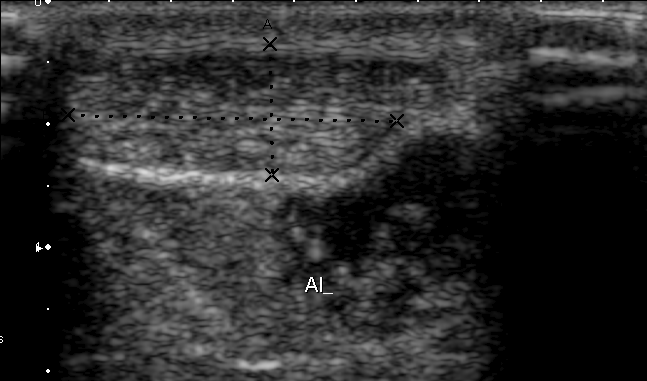
Classify this ultrasound image as one of these — fetal abdomen, fetal brain, fetal femur, fetal thorax, maternal cervix, or other. If it's fetal brain and one of the three standard brain planes (trans-thalamic, trans-cerebellum, trans-ventricular), name which.

Other